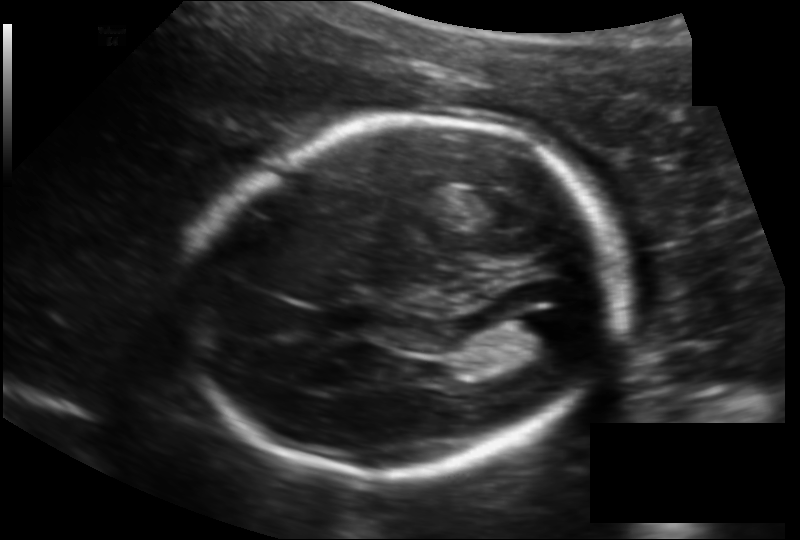
Fetal head ultrasound. Image width: 115.9 mm. Locate the lateral ventricle.

Lateral ventricle: [498,305,576,366]